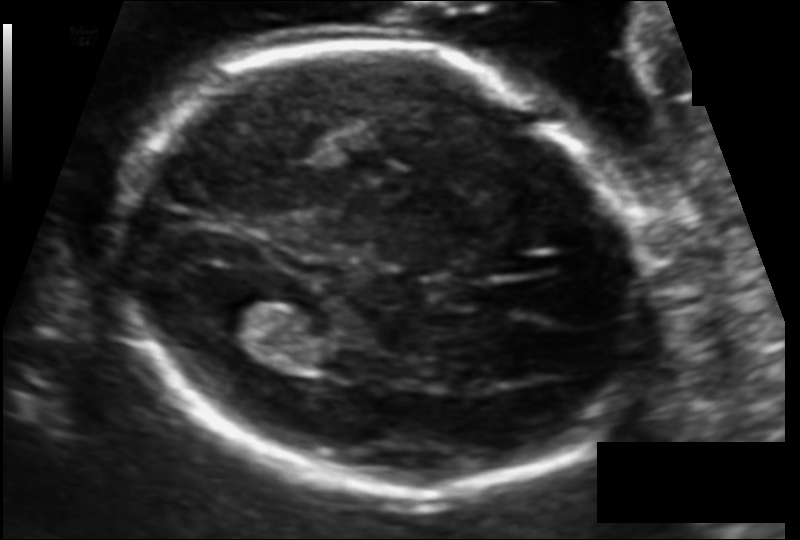
Estimate the fetal head circumference from this 2D ultrasound. Image width: 92.8 mm.

Head circumference: 184.3 mm.